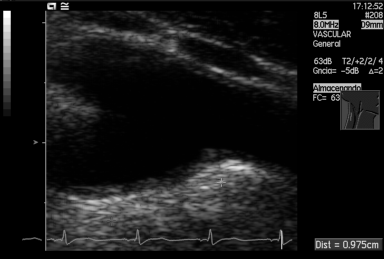
Classify this ultrasound image as one of these — fetal abdomen, fetal brain, fetal femur, fetal thorax, maternal cervix, or other. If it's fetal brain and one of the three standard brain planes (trans-thalamic, trans-cerebellum, trans-ventricular), name which.

Other